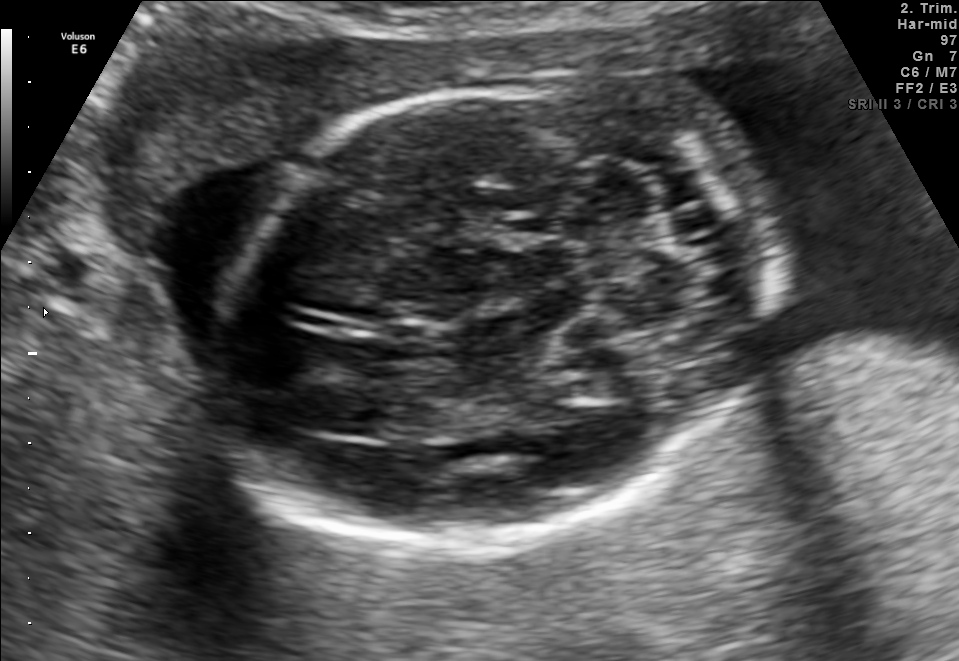
In this fetal brain, trans-cerebellum plane, give bounding boxes for the head outline, cavum septum pellucidum (CSP), and lateral ventricle (LV), where visible.

Head: [205,76,778,545]